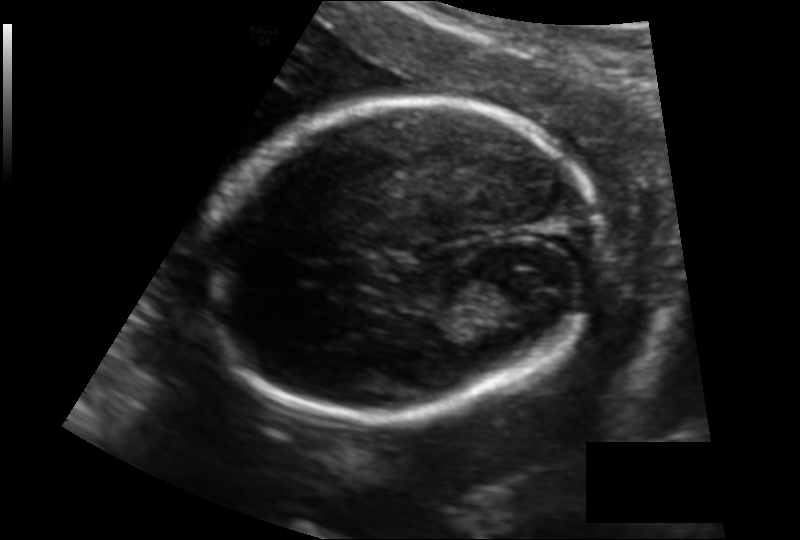
Estimate the fetal head circumference from this 2D ultrasound.

Head circumference: 163.2 mm (image width 112.2 mm).